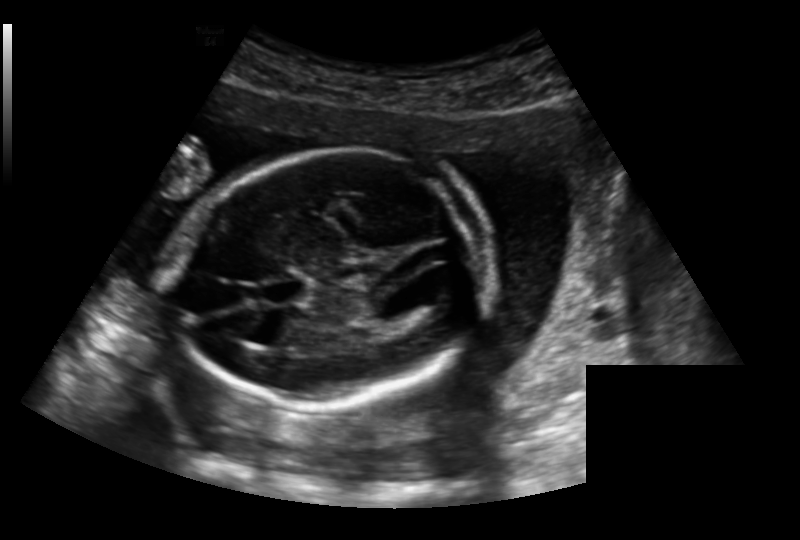
Fetal head ultrasound. Image width: 152.5 mm. Locate the lateral ventricle.

Lateral ventricle: [404,262,461,306]